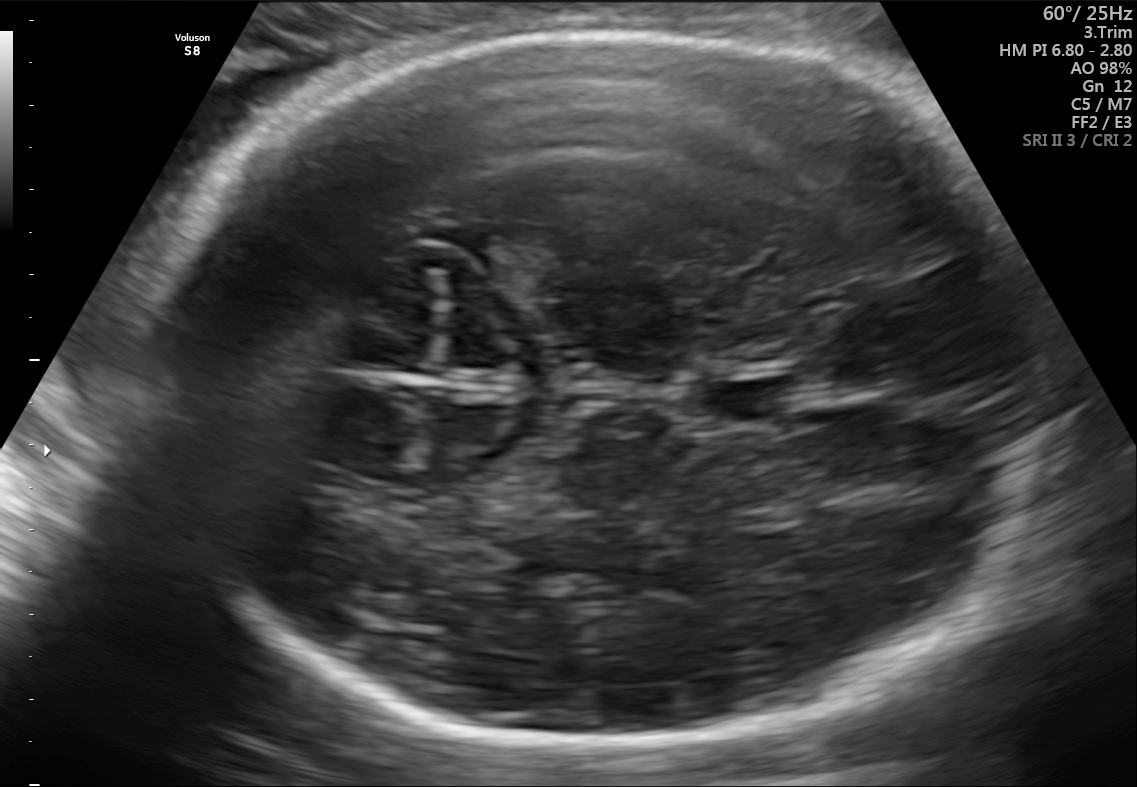
Fetal brain, trans-thalamic plane. Where is the fetal head?

Head bounding box: [120,29,1055,749]